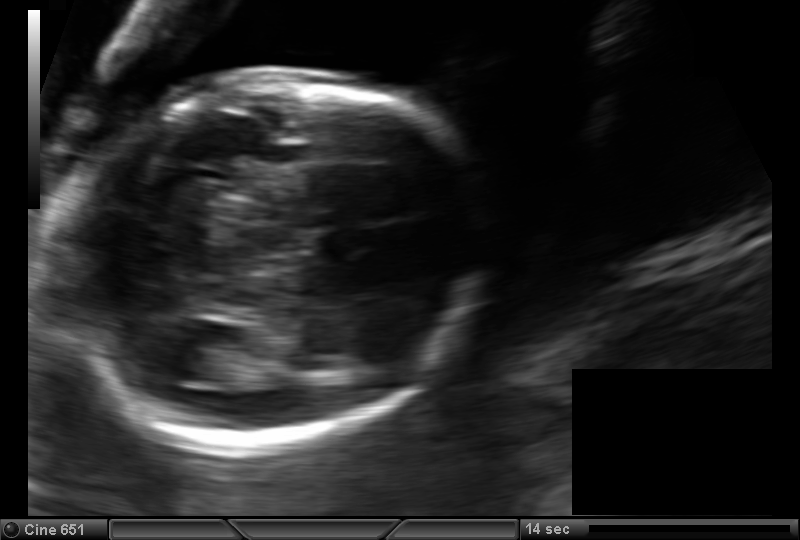
Estimate the fetal head circumference from this 2D ultrasound.

Head circumference: 166.7 mm (image width 106.1 mm).